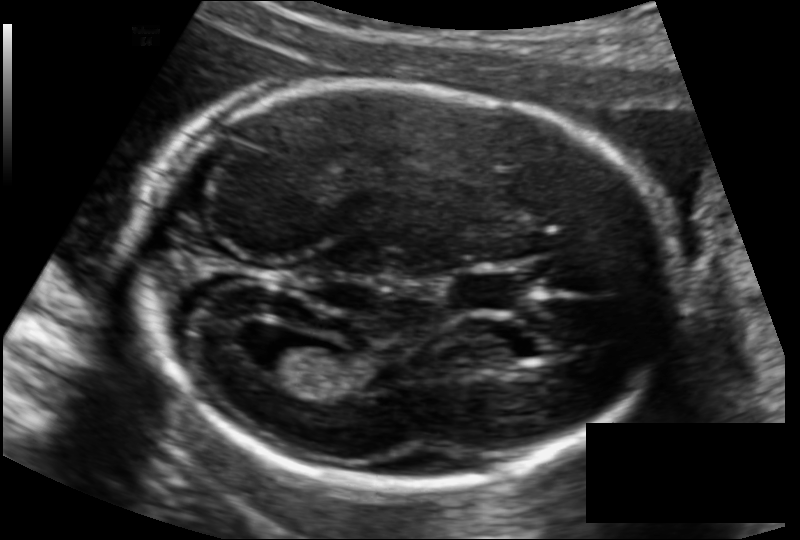
Estimate the fetal head circumference from this 2D ultrasound. Image width: 97.7 mm.

Head circumference: 185.4 mm.